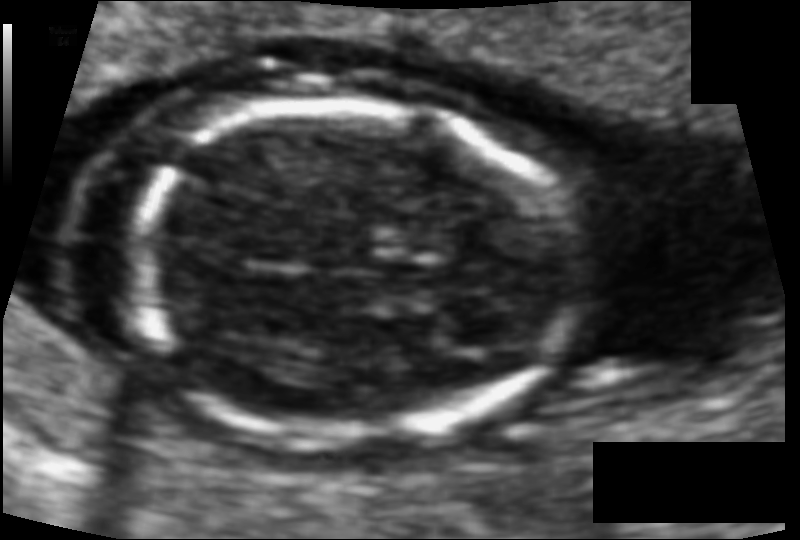
In this fetal head ultrasound, give the bounding box of the fetal head. Image width: 65.1 mm.

[132,101,570,437]